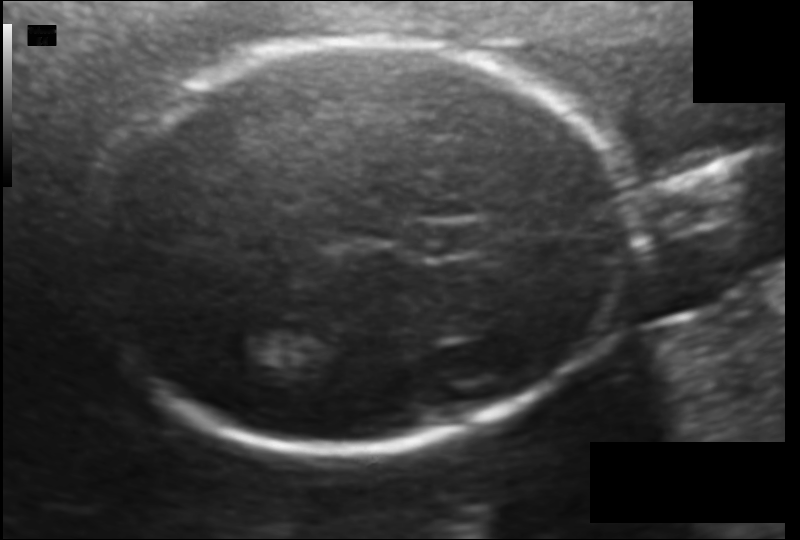
In this fetal head ultrasound, give the bounding box of the cavum septum pellucidum. Image width: 90.8 mm.

[414,217,487,261]